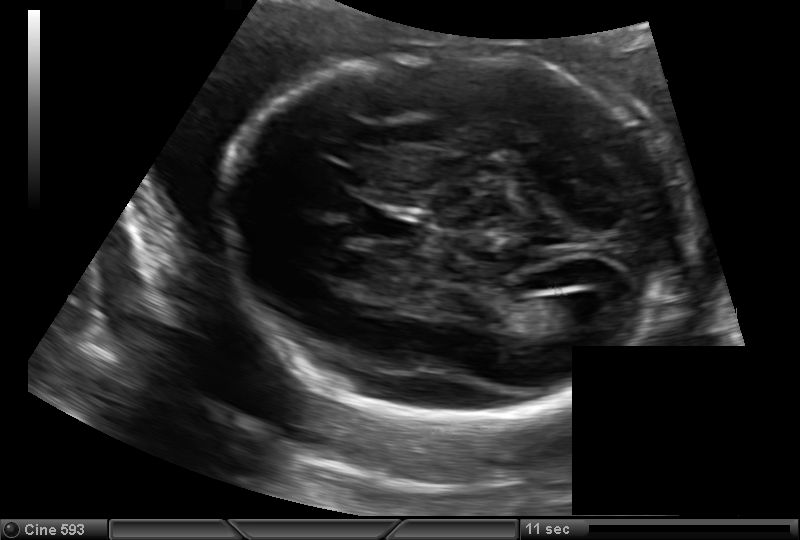
Fetal head ultrasound. Image width: 115.2 mm. Where is the fetal head?

Head bounding box: [221,52,684,417]